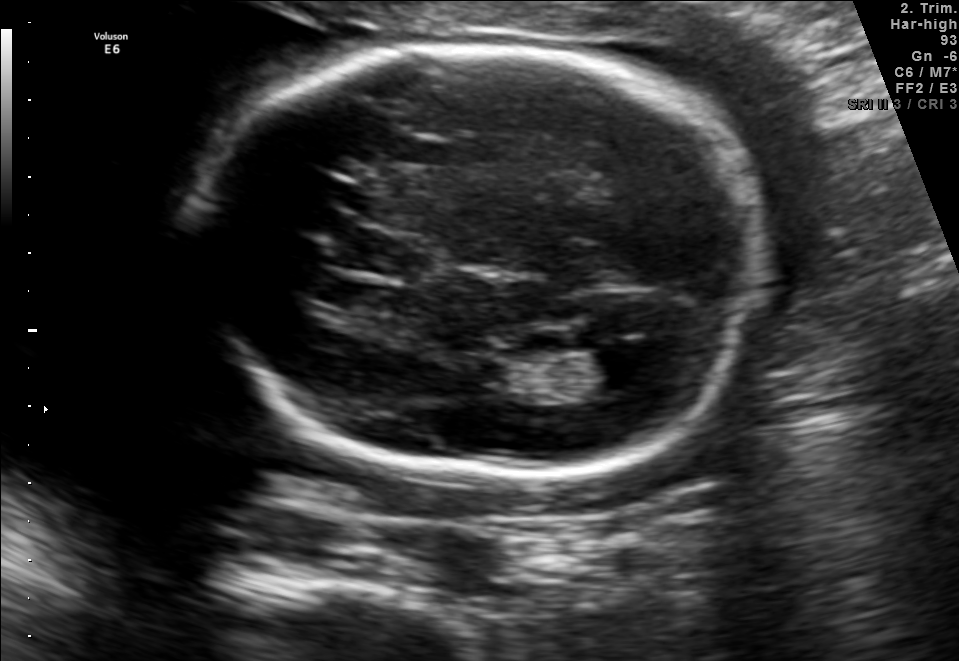
In this fetal brain, trans-ventricular plane, give the bounding box of the cavum septum pellucidum.

[317,222,434,284]